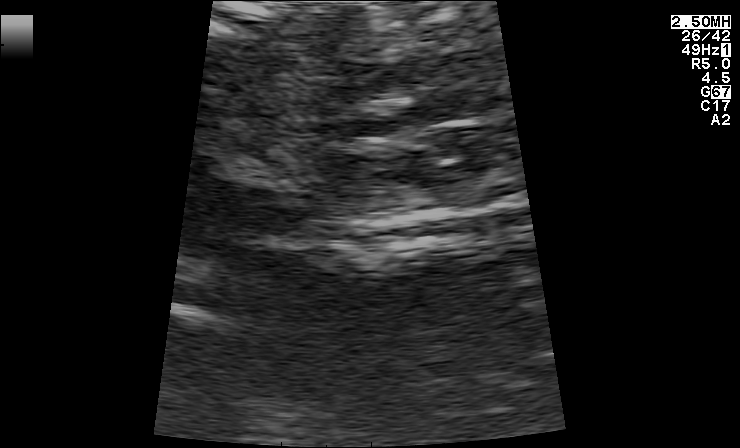
Which standard ultrasound plane is shown: fetal abdomen, fetal brain, fetal femur, fetal thorax, maternal cervix, or other? If it's fetal brain and one of the three standard brain planes (trans-thalamic, trans-cerebellum, trans-ventricular), name which.

Other